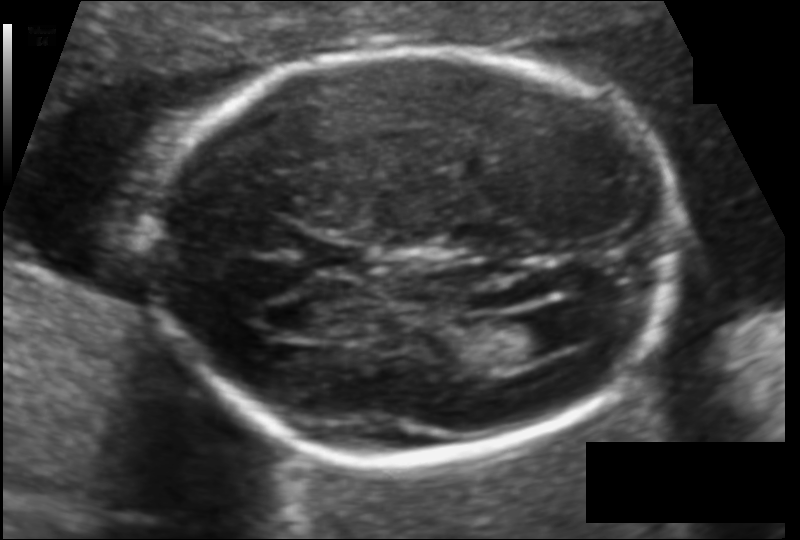
In this fetal head ultrasound, give bounding boxes for the head outline, cavum septum pellucidum (CSP), and lateral ventricle (LV), where visible. Image width: 89.1 mm.

Head: [152,48,677,462]
CSP: [309,239,369,277]
Lateral ventricle: [491,304,572,370]